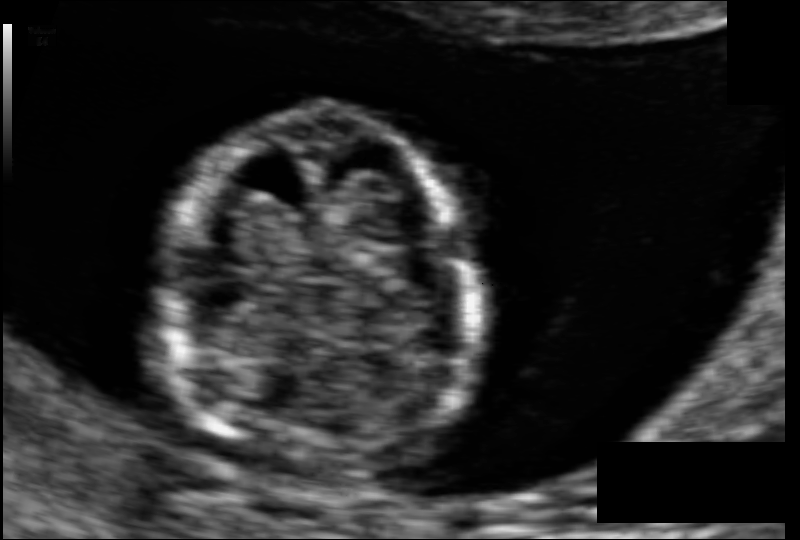
Fetal head ultrasound. Image width: 54.8 mm. Give [x1,y1,x2,y2] bounding boxes for each visible structure among: fetal head, CSP, LV.

Head: [166,113,481,484]